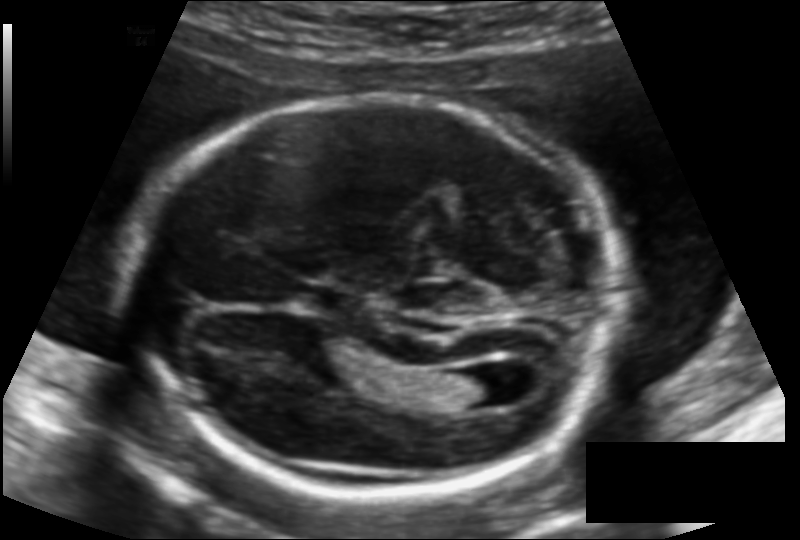
Estimate the fetal head circumference from this 2D ultrasound.

Head circumference: 184.3 mm (image width 99.7 mm).